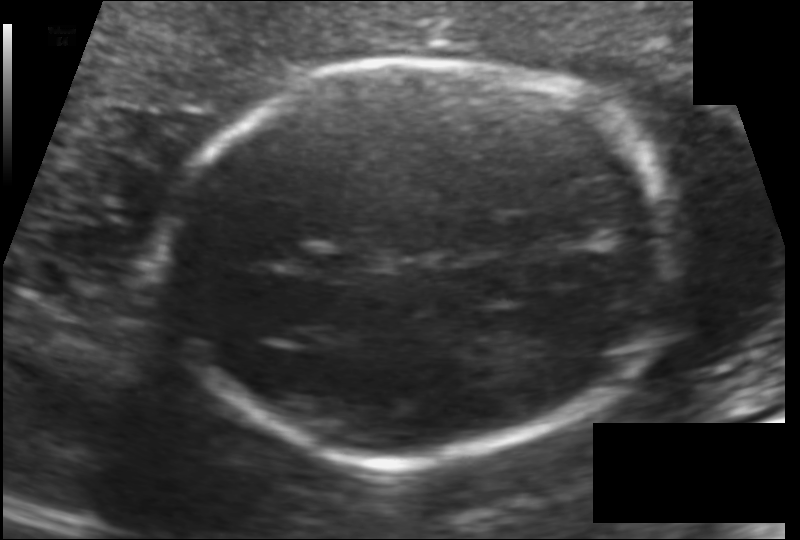
Fetal head ultrasound. Image width: 95.9 mm. Where is the fetal head?

Head bounding box: [170,61,672,461]